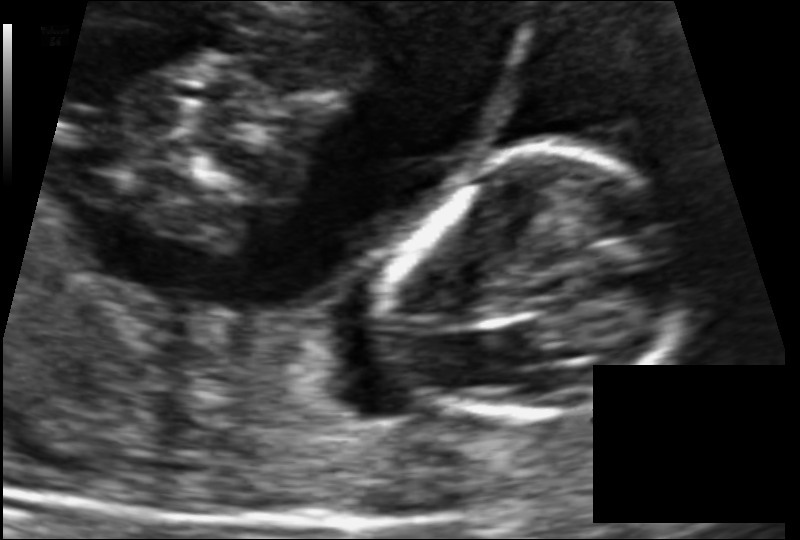
From this fetal ultrasound, estimate the head circumference (image width 69.1 mm).

Head circumference: 81.1 mm.